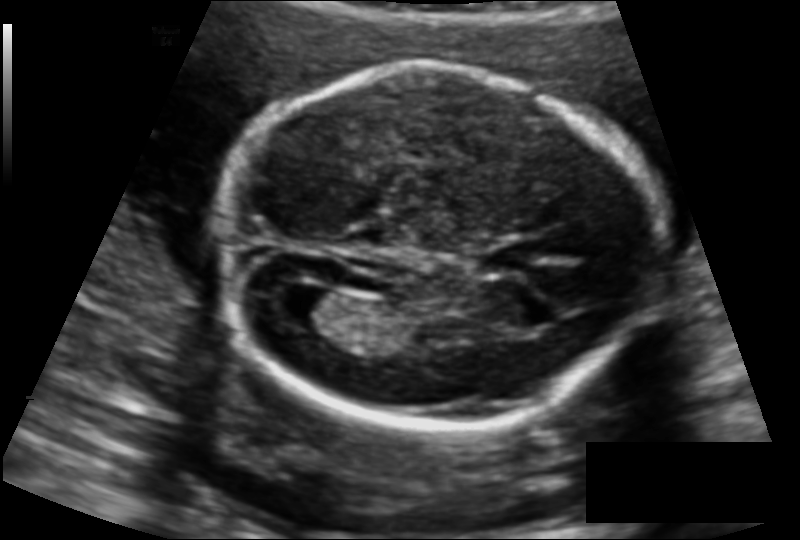
Fetal head ultrasound. Image width: 101.8 mm. Give [x1,y1,x2,y2] bounding boxes for each visible structure among: fetal head, CSP, LV.

Head: [220,64,650,427]
CSP: [484,242,539,274]
Lateral ventricle: [269,275,348,338]